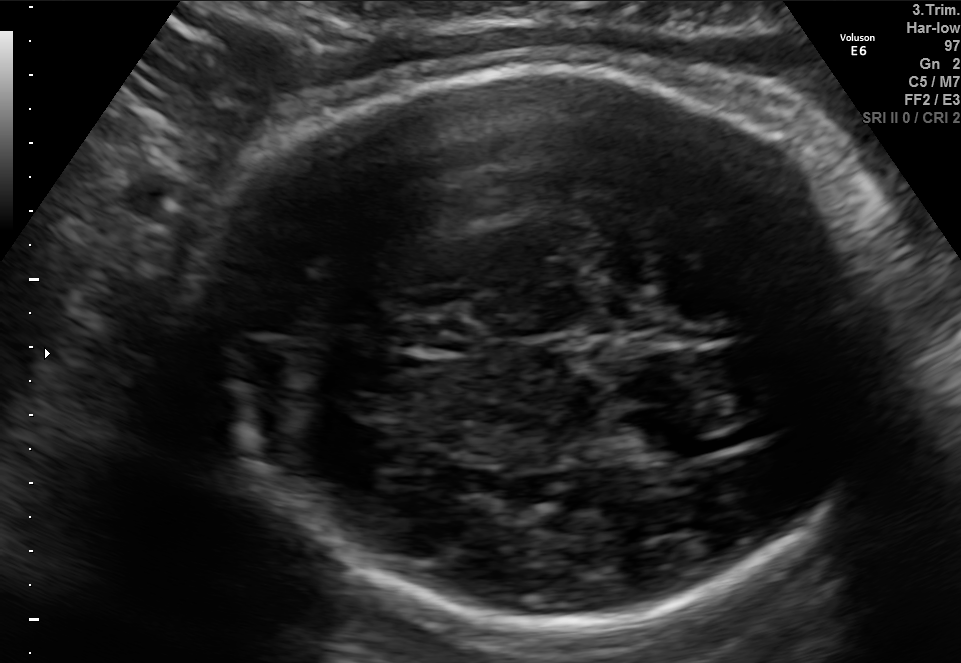
In this fetal brain, trans-thalamic plane, give the bounding box of the fetal head.

[202,62,883,627]